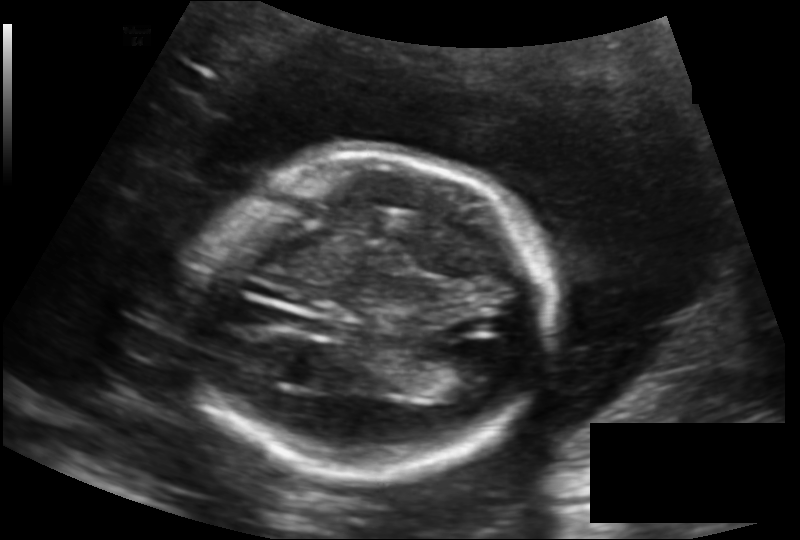
Fetal head ultrasound. Image width: 122.9 mm. Locate the fetal head.

Head: [189,154,550,471]